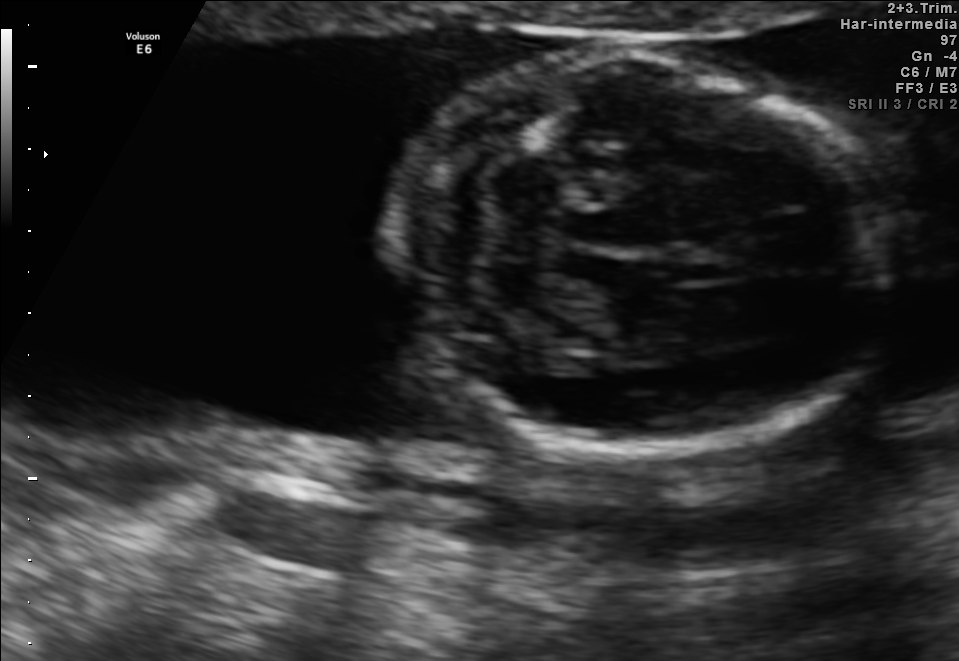
In this fetal brain, trans-cerebellum plane, give the bounding box of the fetal head.

[393,51,892,458]